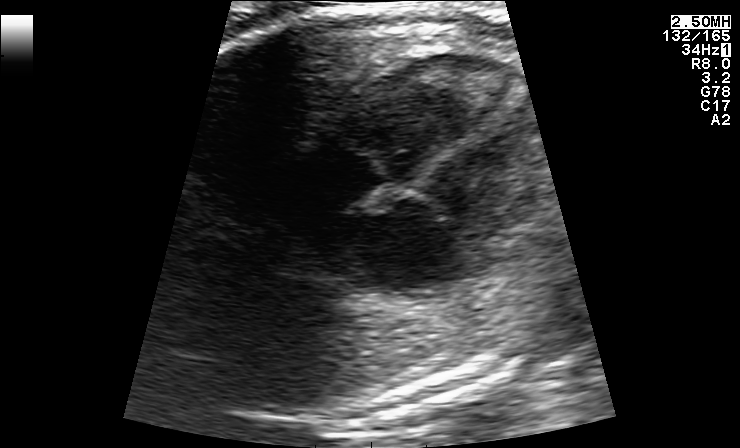
Identify the standard plane in this ultrasound image: fetal abdomen, fetal brain, fetal femur, fetal thorax, maternal cervix, or other. If it's fetal brain and one of the three standard brain planes (trans-thalamic, trans-cerebellum, trans-ventricular), name which.

Fetal thorax